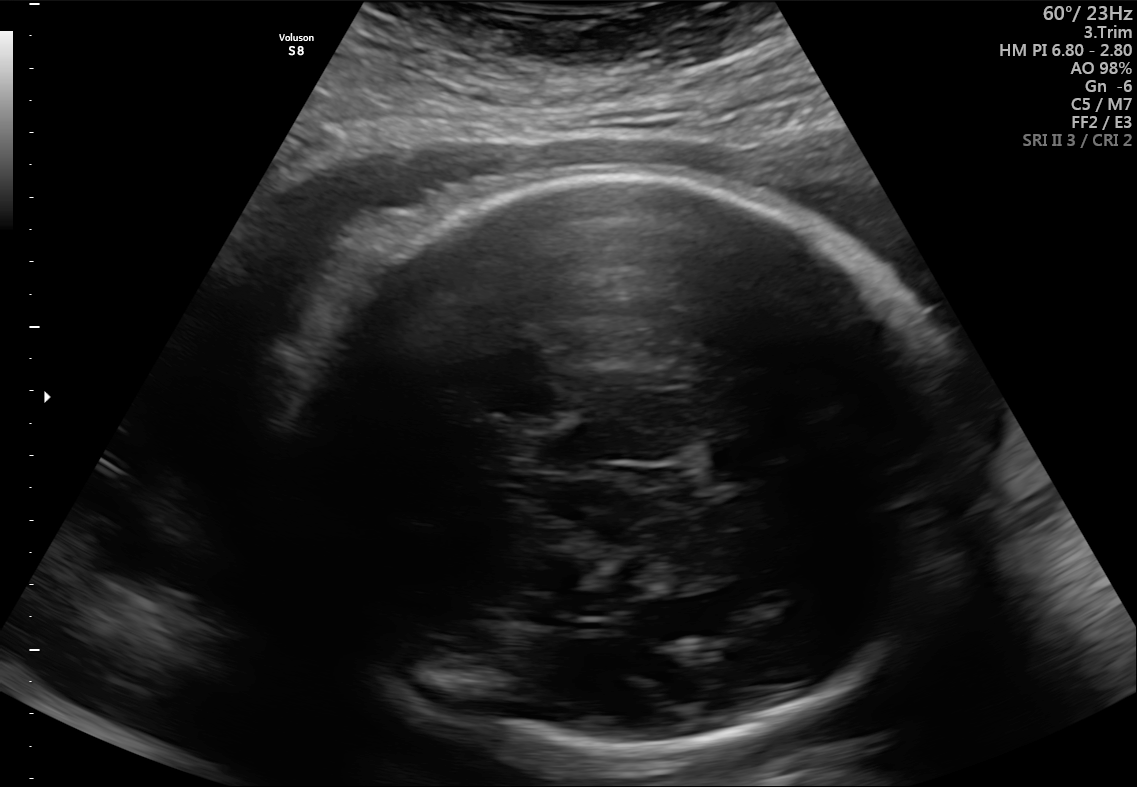
In this fetal brain, trans-thalamic plane, give the bounding box of the cavum septum pellucidum.

[710,440,777,479]